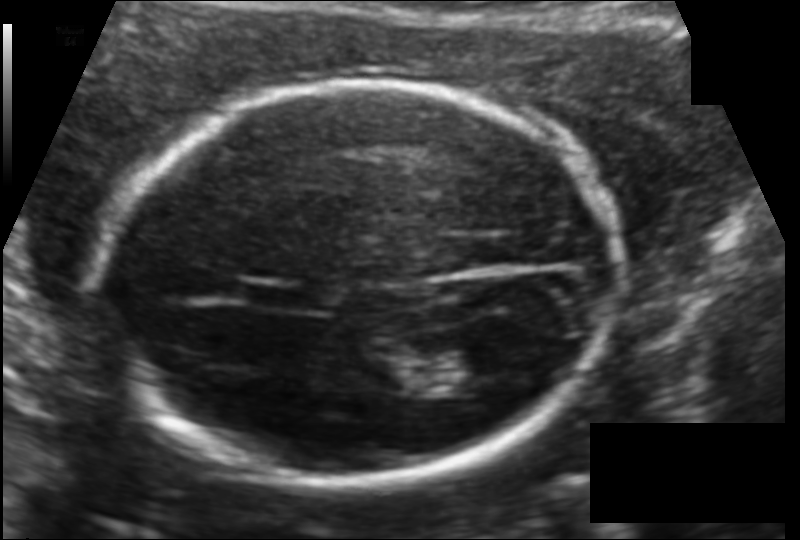
In this fetal head ultrasound, give the bounding box of the lateral ventricle. Image width: 96.7 mm.

[438,348,511,395]